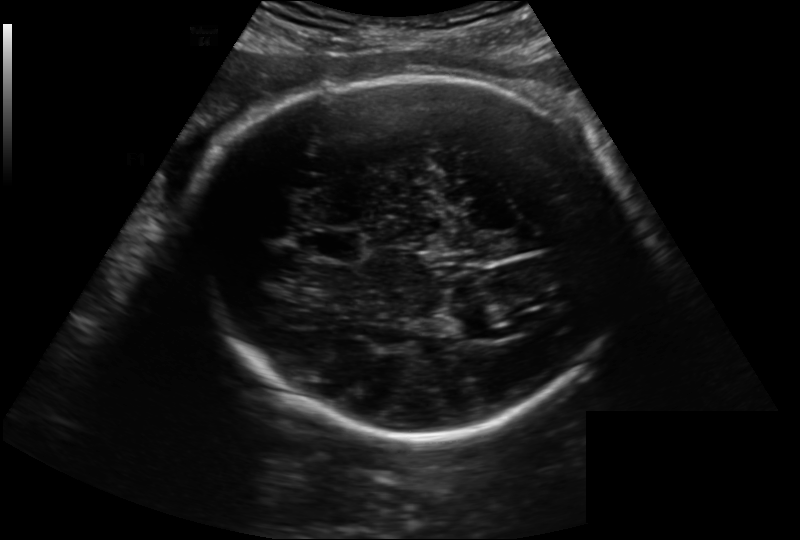
Fetal head ultrasound. Image width: 177.3 mm. Where is the cavum septum pellucidum?

CSP bounding box: [304,229,362,263]